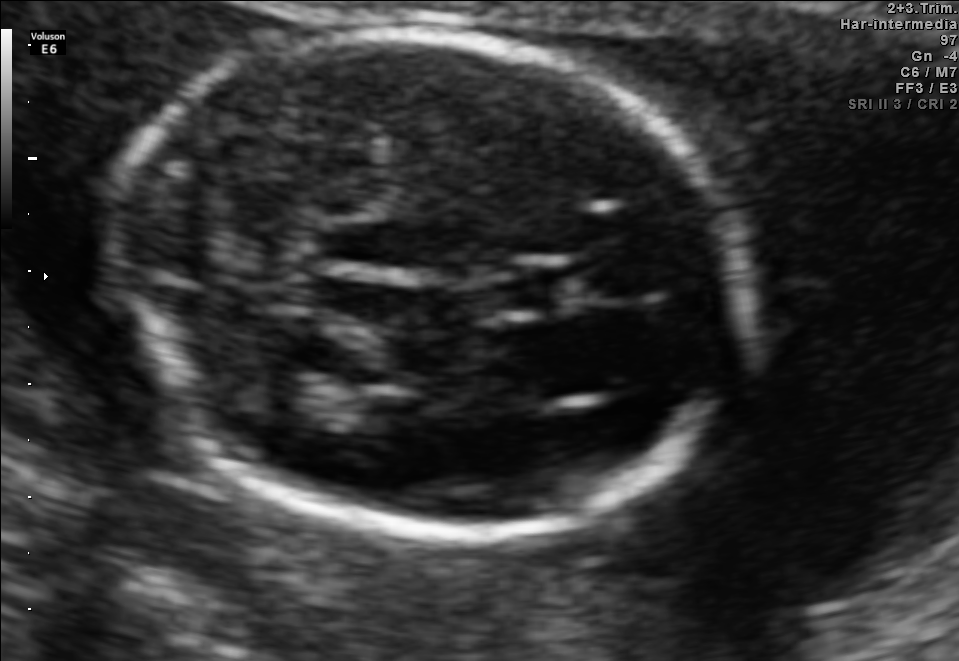
Fetal brain, trans-thalamic plane. Give [x1,y1,x2,y2] bounding boxes for each visible structure among: fetal head, CSP, LV.

Head: [106,32,755,535]
CSP: [492,268,559,307]
Lateral ventricle: [244,360,342,421]